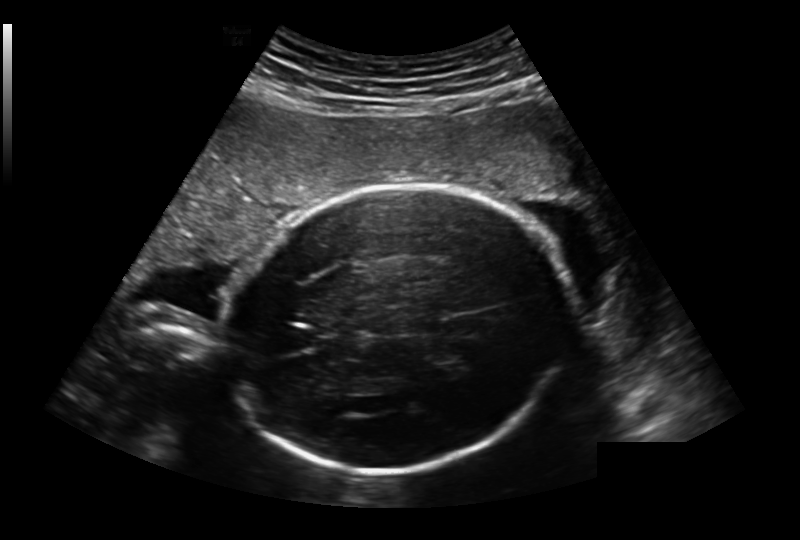
Estimate the fetal head circumference from this 2D ultrasound. Image width: 188.6 mm.

Head circumference: 240.9 mm.